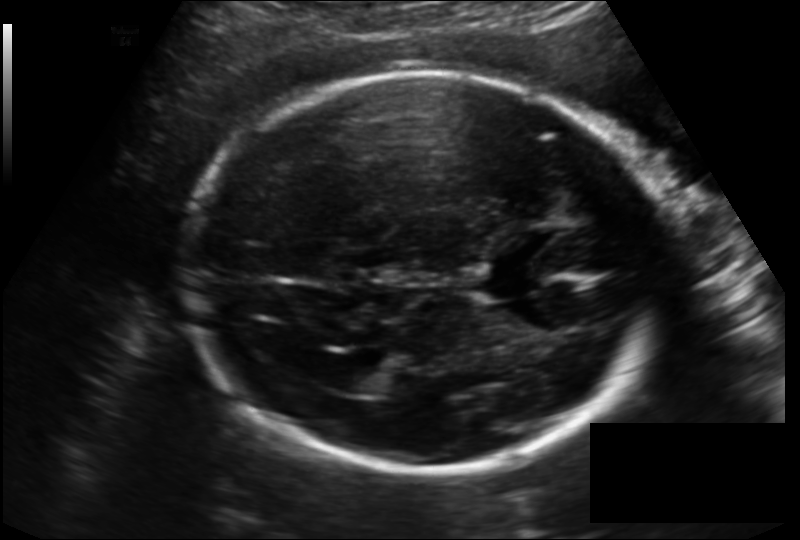
Fetal head ultrasound. Image width: 133.1 mm. Where is the lateral ventricle?

Lateral ventricle bounding box: [333,363,385,396]